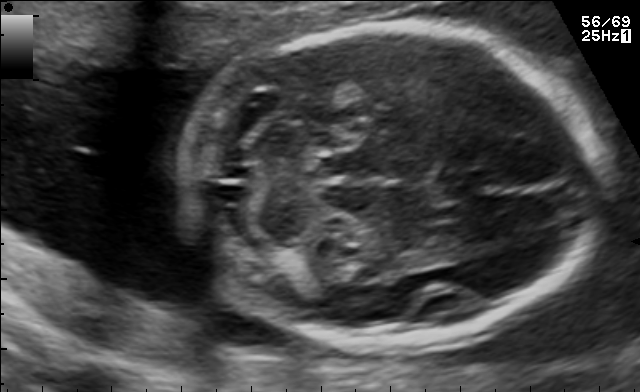
Fetal brain, trans-cerebellum plane. Locate the cavum septum pellucidum.

CSP: [429,162,497,208]